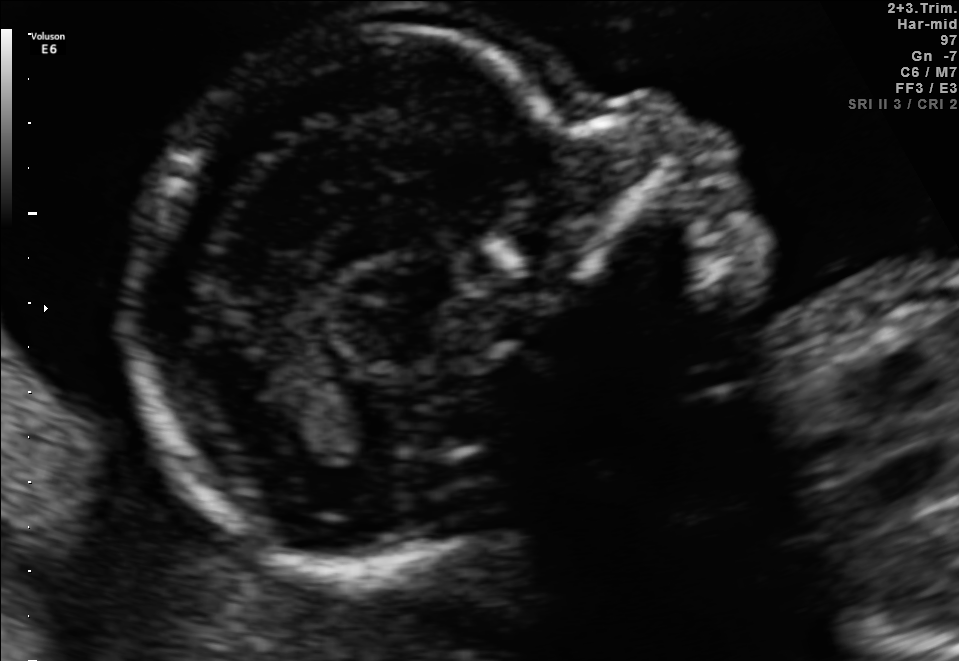
This is a 2D ultrasound frame. Does it show fetal abdomen, fetal brain, fetal femur, fetal thorax, maternal cervix, or other? If it's fetal brain and one of the three standard brain planes (trans-thalamic, trans-cerebellum, trans-ventricular), name which.

Other